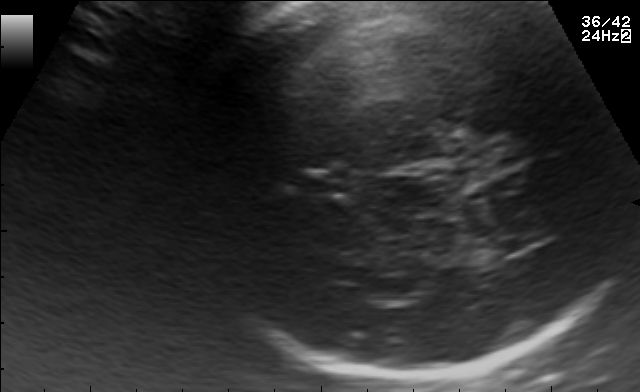
Fetal brain, trans-thalamic plane. Locate the cavum septum pellucidum.

CSP: [296,172,349,194]